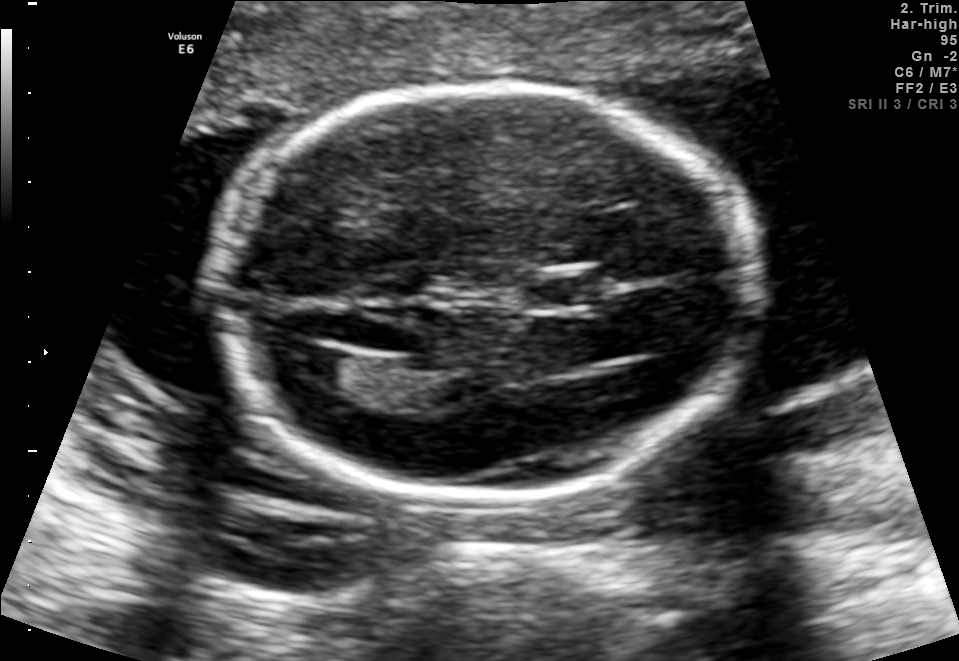
In this fetal brain, trans-ventricular plane, give the bounding box of the cavum septum pellucidum.

[521,274,621,309]